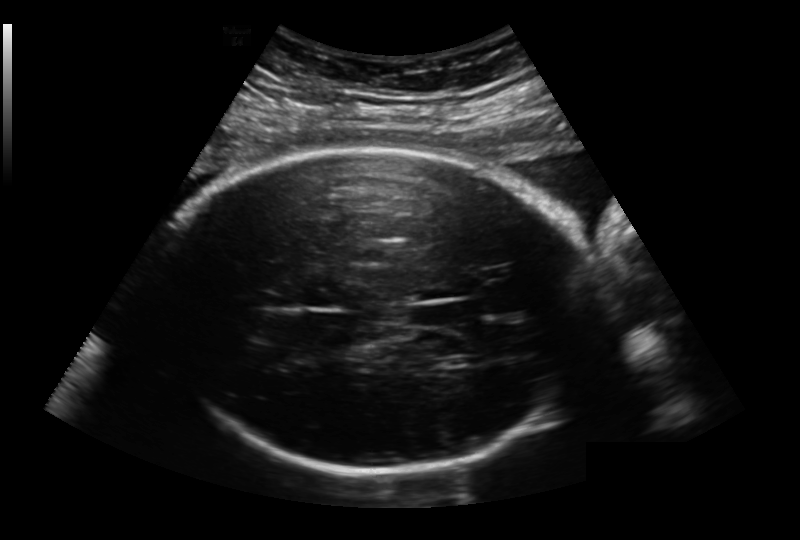
In this fetal head ultrasound, give the bounding box of the fetal head. Image width: 188.7 mm.

[147,150,598,473]